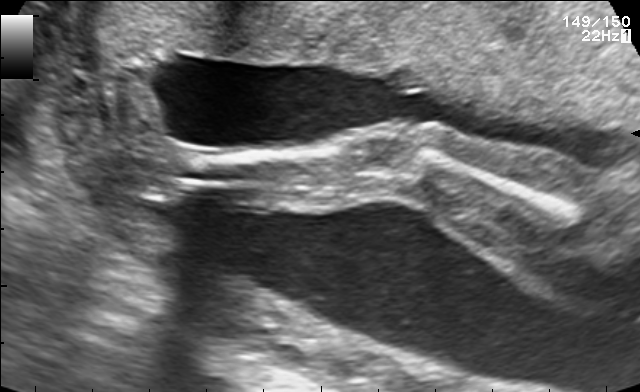
This is a 2D ultrasound frame. Does it show fetal abdomen, fetal brain, fetal femur, fetal thorax, maternal cervix, or other? If it's fetal brain and one of the three standard brain planes (trans-thalamic, trans-cerebellum, trans-ventricular), name which.

Fetal femur